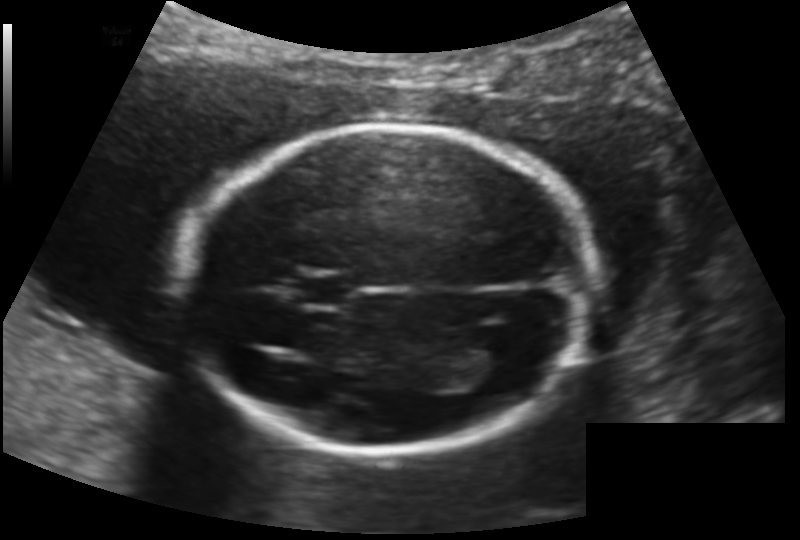
Measure the fetal head circumference shown in this ultrasound image. Image width: 116.3 mm.

Head circumference: 174.8 mm.